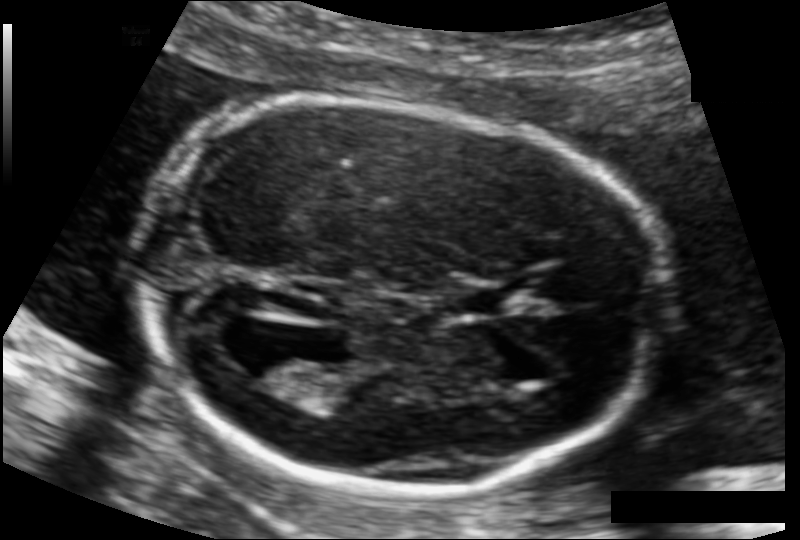
What is the fetal head circumference? Image width is 85.7 mm.

161.6 mm